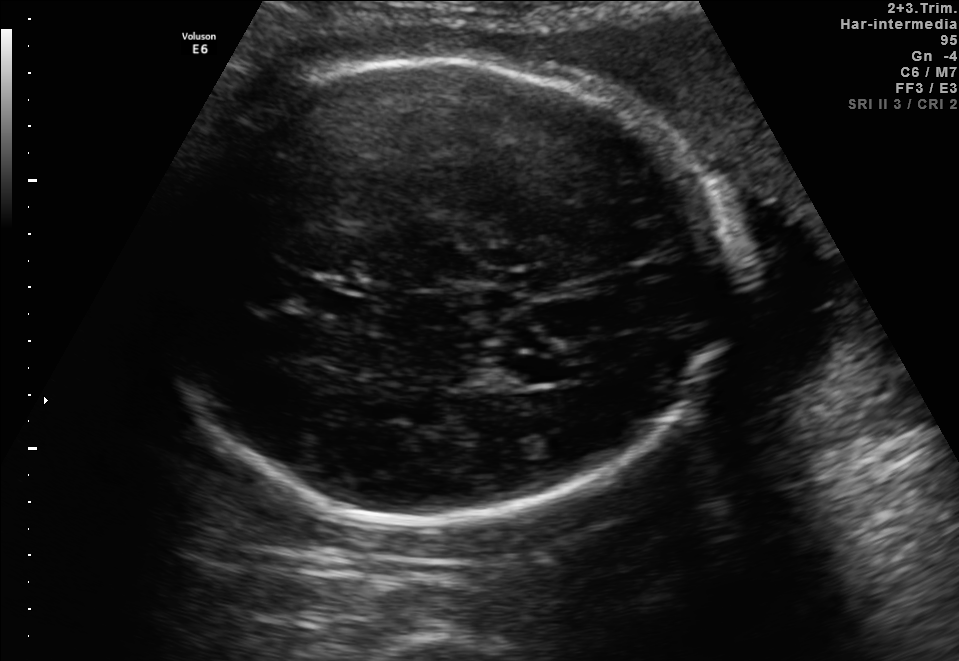
Fetal brain, trans-thalamic plane. Give [x1,y1,x2,y2] bounding boxes for each visible structure among: fetal head, CSP, LV.

Head: [139,61,742,524]
CSP: [306,278,368,317]
Lateral ventricle: [465,349,580,393]